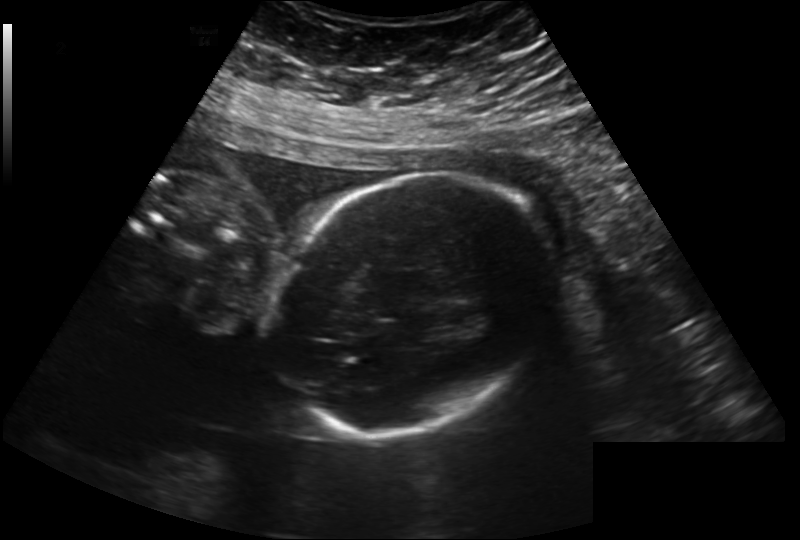
In this fetal head ultrasound, give bounding boxes for the head outline, cavum septum pellucidum (CSP), and lateral ventricle (LV), where visible. Image width: 177.4 mm.

Head: [271,171,546,436]